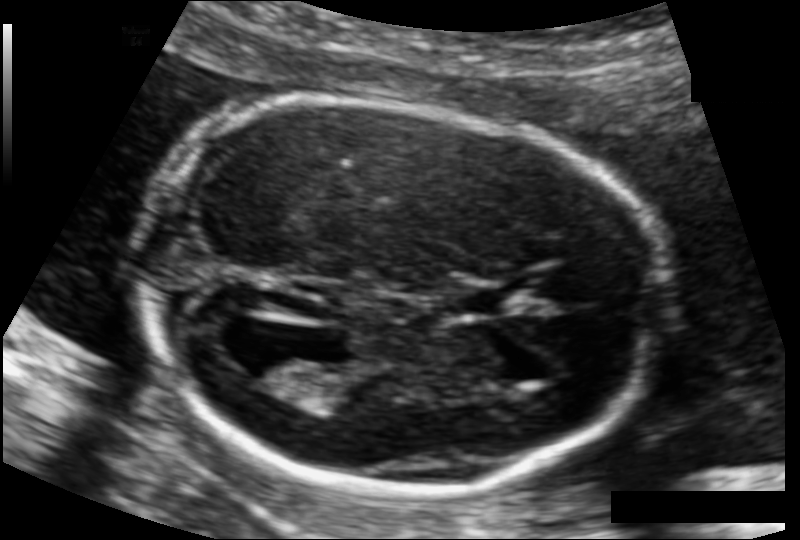
Estimate the fetal head circumference from this 2D ultrasound.

Head circumference: 161.6 mm (image width 85.7 mm).